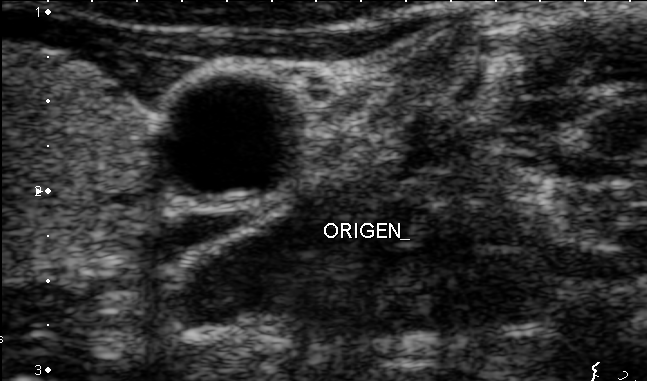
Classify this ultrasound image as one of these — fetal abdomen, fetal brain, fetal femur, fetal thorax, maternal cervix, or other. If it's fetal brain and one of the three standard brain planes (trans-thalamic, trans-cerebellum, trans-ventricular), name which.

Other